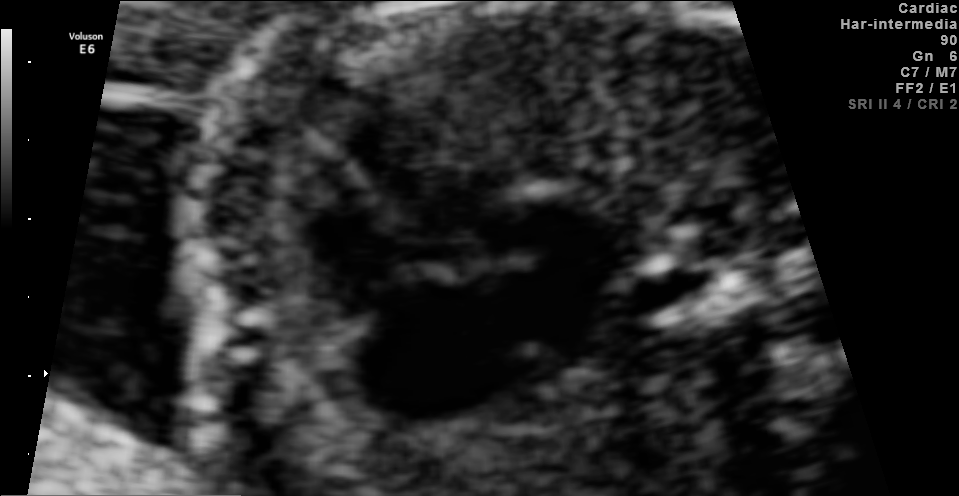
Which standard ultrasound plane is shown: fetal abdomen, fetal brain, fetal femur, fetal thorax, maternal cervix, or other? If it's fetal brain and one of the three standard brain planes (trans-thalamic, trans-cerebellum, trans-ventricular), name which.

Fetal thorax